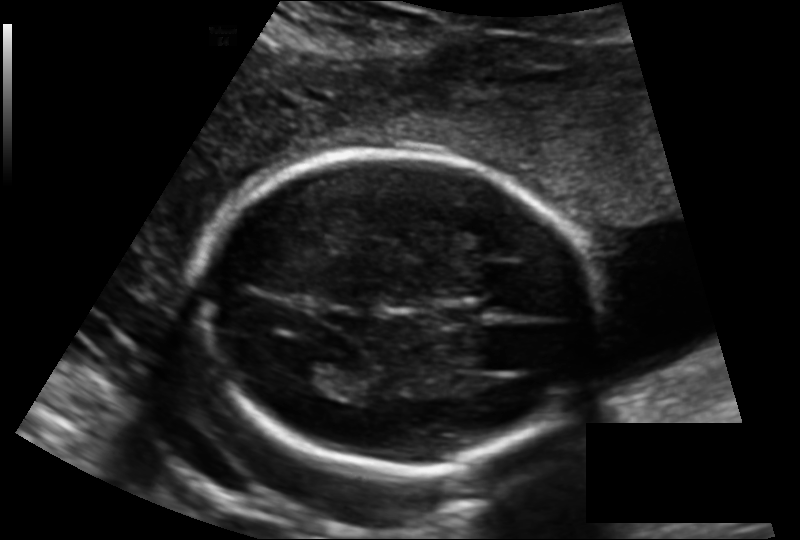
Fetal head ultrasound. Image width: 114.7 mm. Locate the fetal head and, if visible, the cavum septum pellucidum (CSP) and lateral ventricle (LV). Give bounding boxes as [x1,y1,x2,y2].

Head: [202,150,596,472]
CSP: [434,300,482,330]
Lateral ventricle: [286,350,354,399]